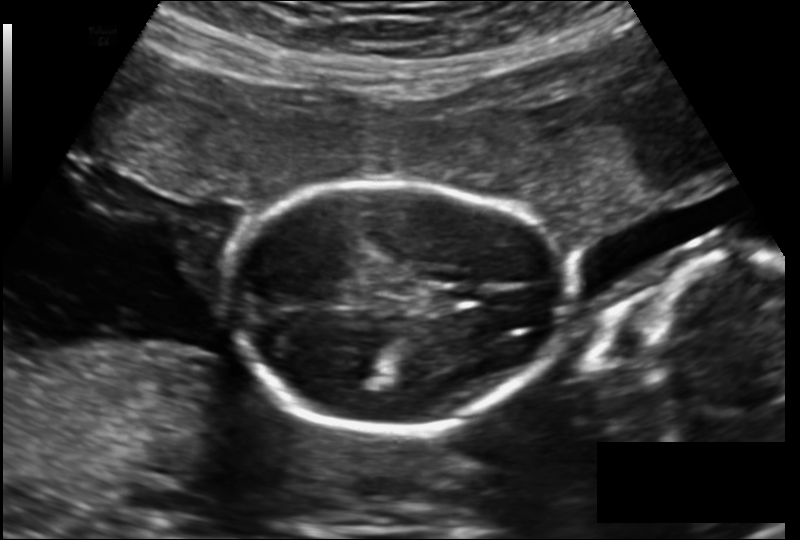
Measure the fetal head circumference shown in this ultrasound image. Image width: 125.7 mm.

Head circumference: 152.4 mm.